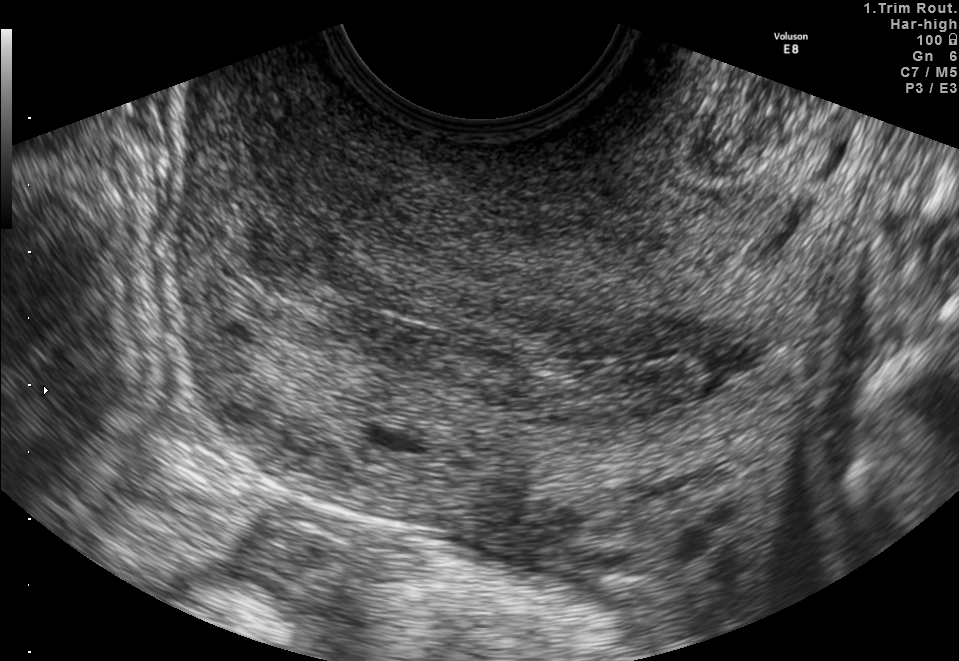
Which standard ultrasound plane is shown: fetal abdomen, fetal brain, fetal femur, fetal thorax, maternal cervix, or other? If it's fetal brain and one of the three standard brain planes (trans-thalamic, trans-cerebellum, trans-ventricular), name which.

Maternal cervix